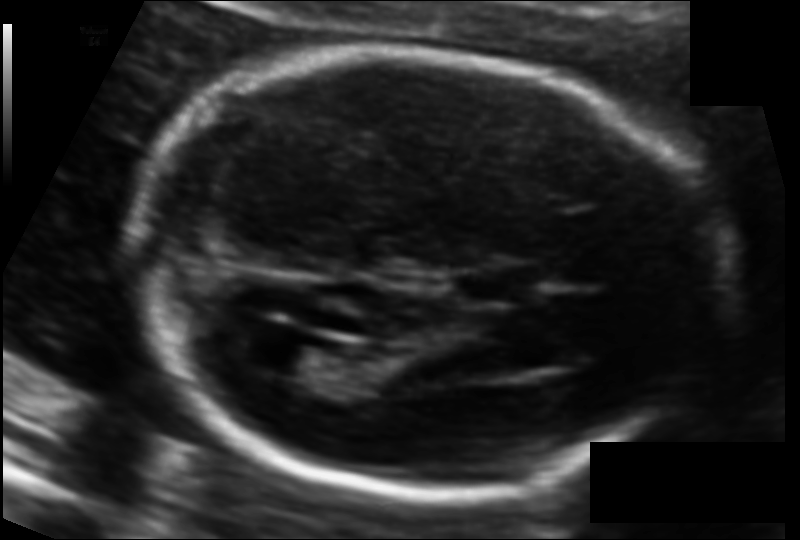
What is the fetal head circumference? Image width is 82.9 mm.

174.0 mm